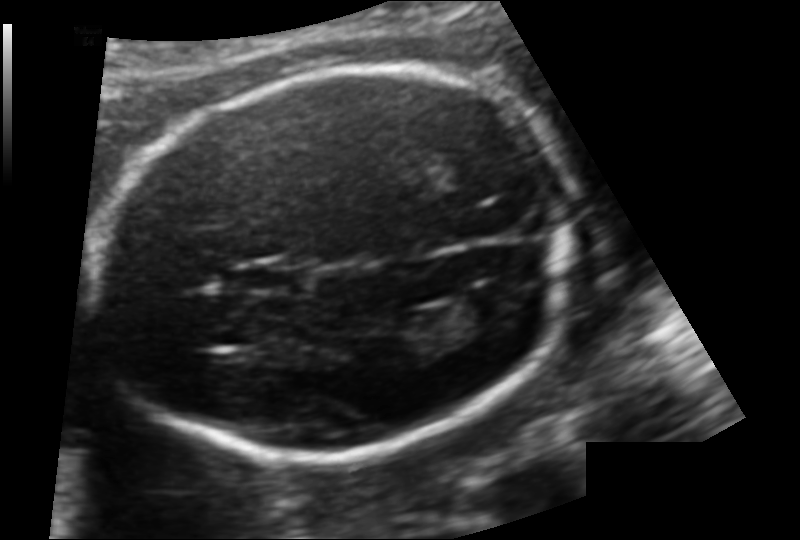
Fetal head ultrasound. Image width: 98.8 mm. Locate the fetal head.

Head: [95,69,570,466]